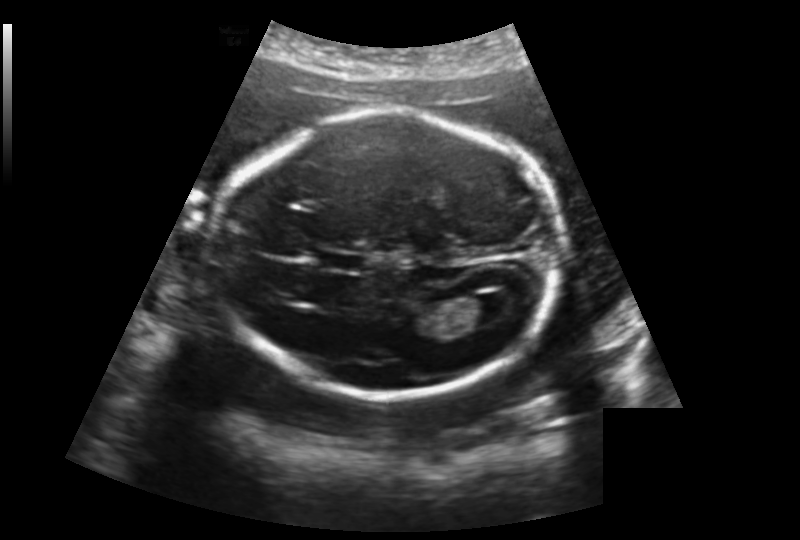
Fetal head ultrasound. Image width: 150.3 mm. Locate the fetal head.

Head: [214,114,563,394]